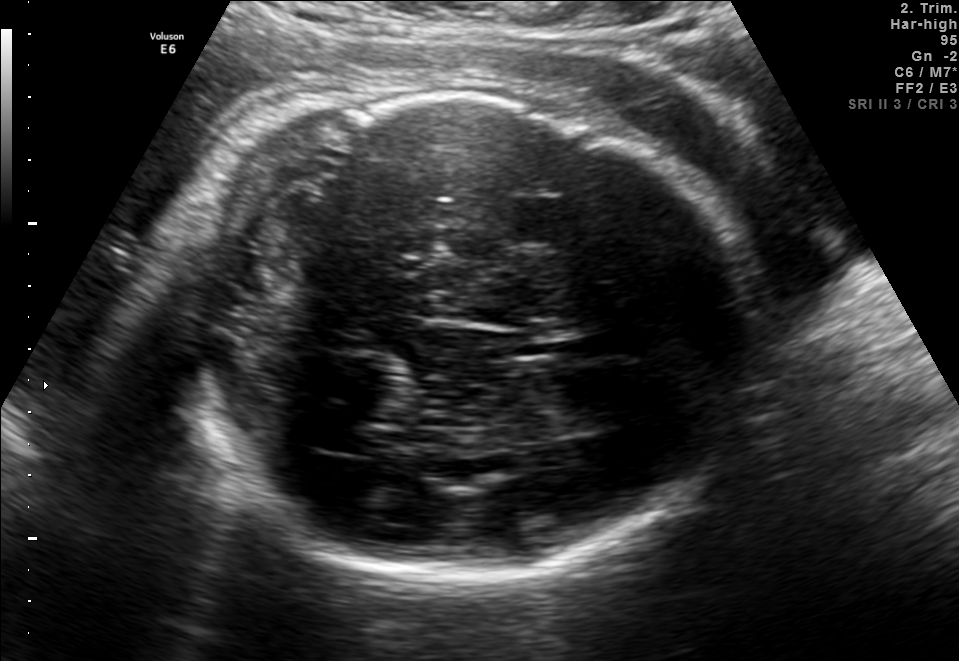
Fetal brain, trans-thalamic plane. Locate the fetal head and, if visible, the cavum septum pellucidum (CSP) and lateral ventricle (LV). Give bounding boxes as [x1,y1,x2,y2].

Head: [147,93,768,576]